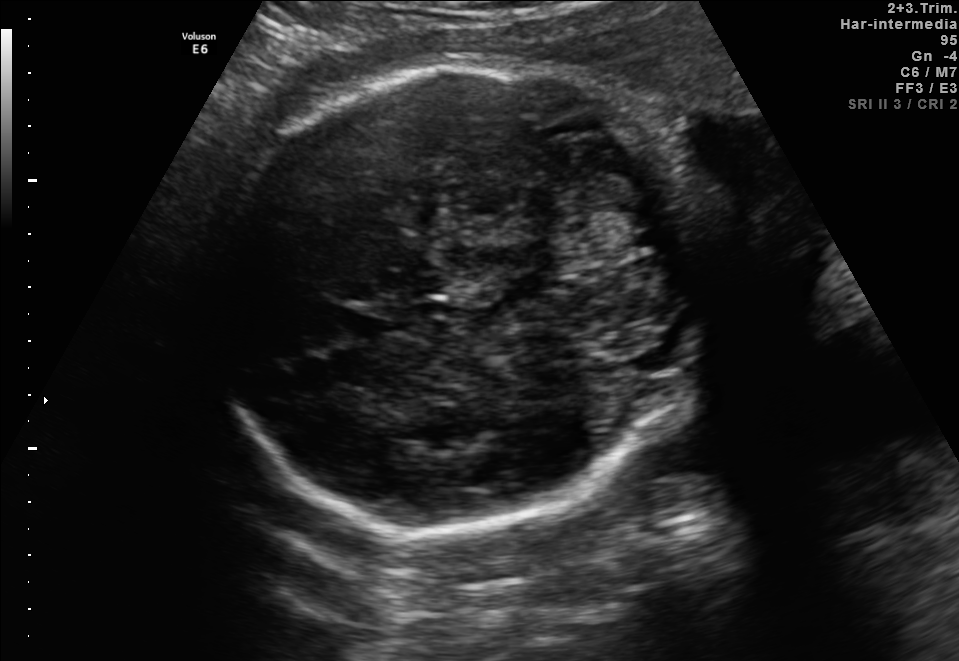
Fetal brain, trans-cerebellum plane. Locate the fetal head.

Head: [213,57,722,534]